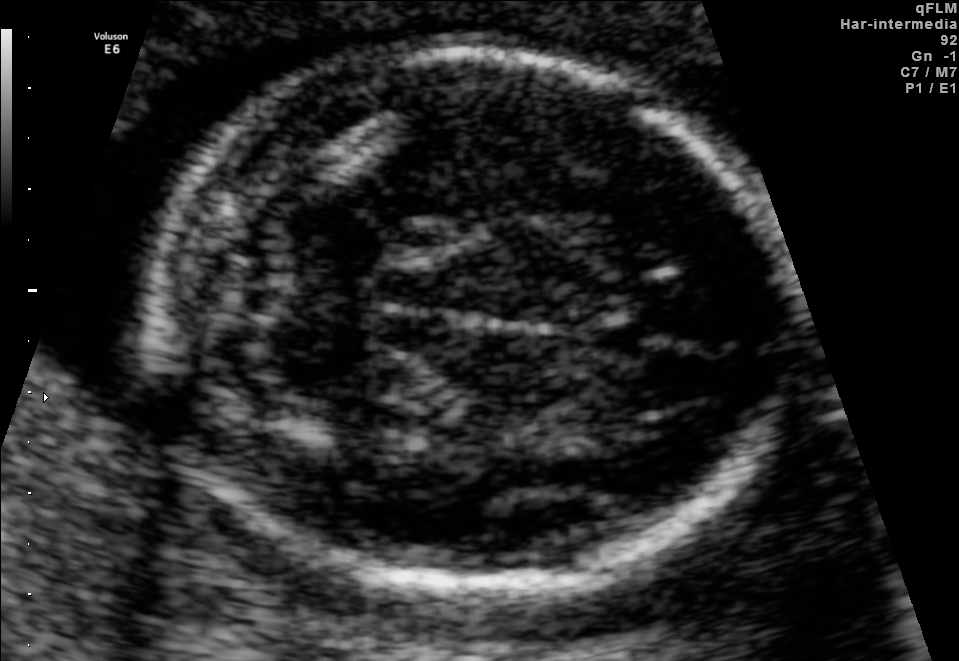
Fetal brain, trans-cerebellum plane. Locate the fetal head and, if visible, the cavum septum pellucidum (CSP) and lateral ventricle (LV). Give bounding boxes as [x1,y1,x2,y2].

Head: [154,47,799,600]